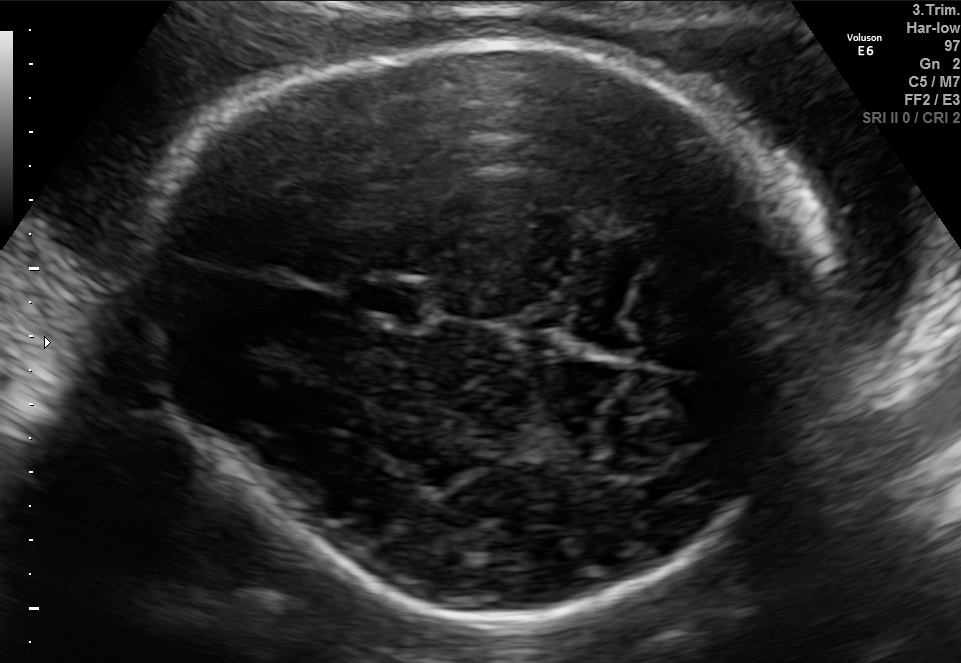
Fetal brain, trans-thalamic plane. Where is the cavum septum pellucidum?

CSP bounding box: [354,277,427,328]